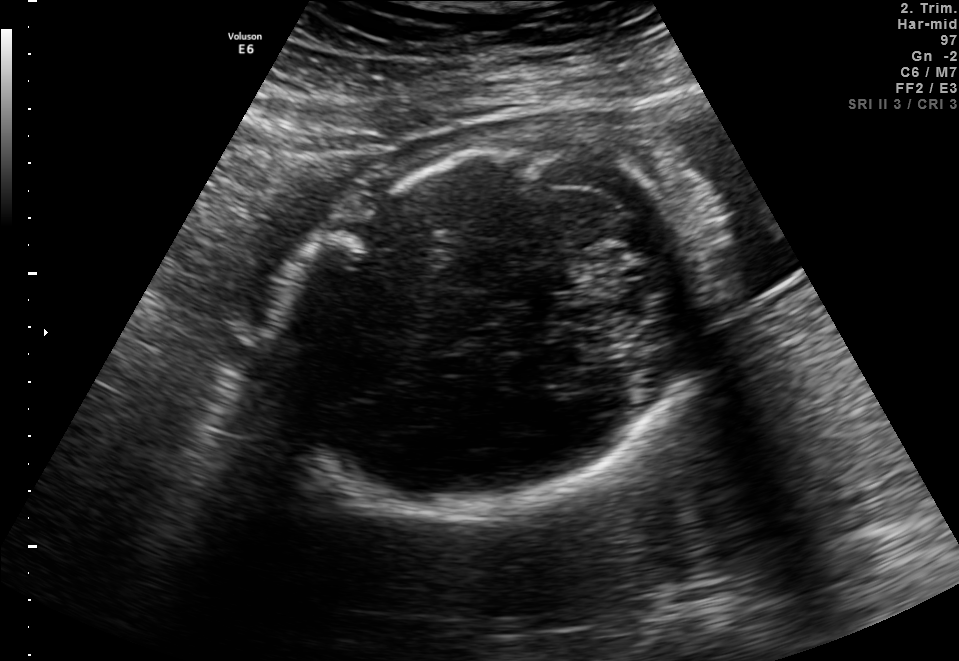
Fetal brain, trans-cerebellum plane. Locate the fetal head and, if visible, the cavum septum pellucidum (CSP) and lateral ventricle (LV). Give bounding boxes as [x1,y1,x2,y2].

Head: [275,146,702,513]